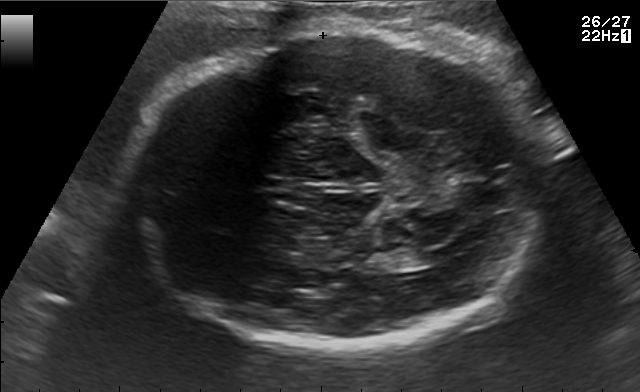
Fetal brain, trans-ventricular plane. Give [x1,y1,x2,y2] bounding boxes for each visible structure among: fetal head, CSP, LV.

Head: [125,28,554,354]
CSP: [263,174,322,197]